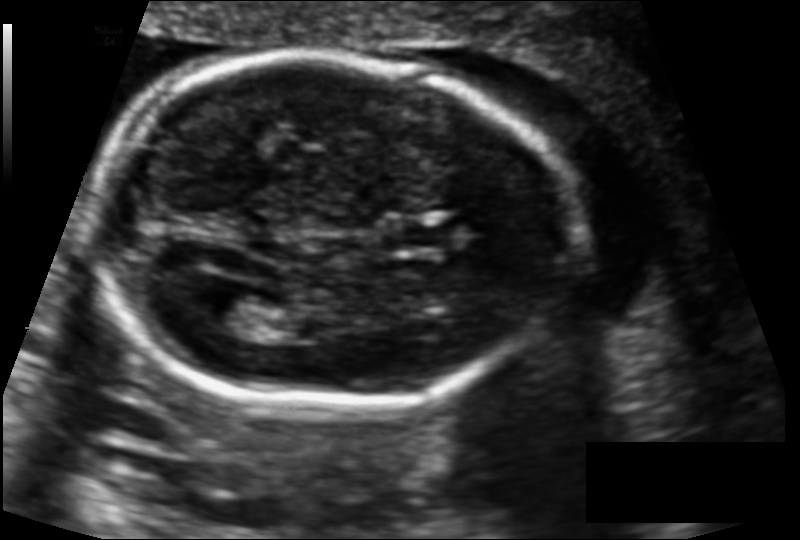
In this fetal head ultrasound, give the bounding box of the lateral ventricle. Image width: 97.4 mm.

[202,282,271,339]